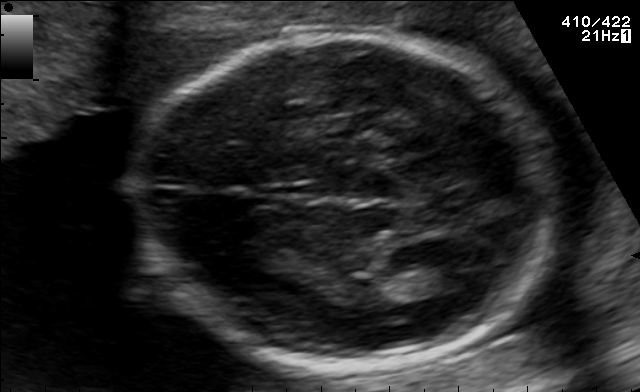
Fetal brain, trans-thalamic plane. Give [x1,y1,x2,y2] bounding boxes for each visible structure among: fetal head, CSP, LV.

Head: [135,34,557,365]
Lateral ventricle: [415,247,494,299]